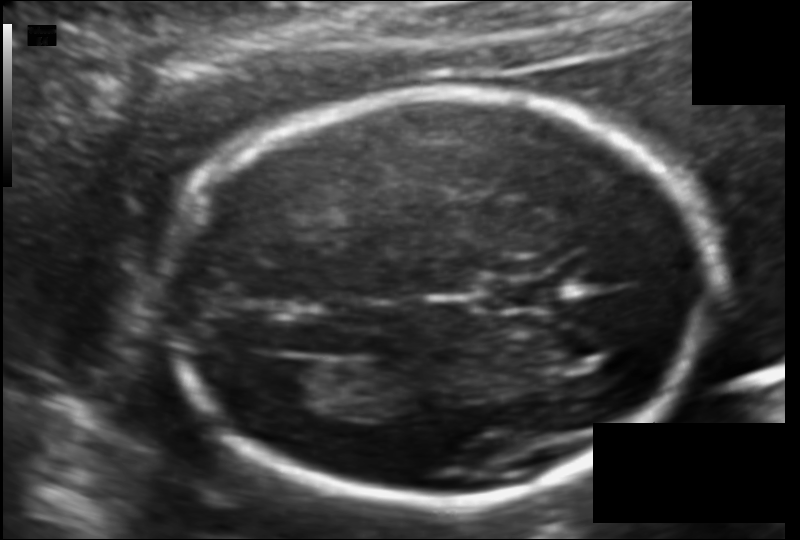
What is the fetal head circumference? Image width is 88.5 mm.

170.9 mm